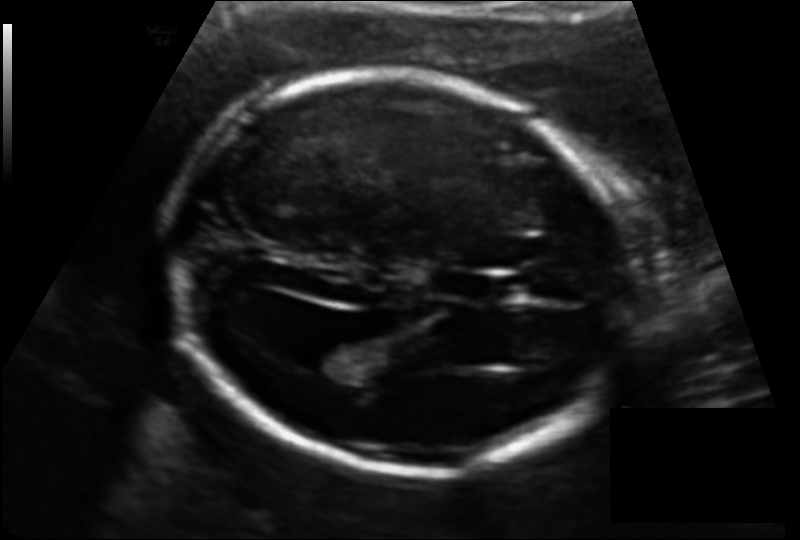
In this fetal head ultrasound, give the bounding box of the fetal head. Image width: 104.7 mm.

[163,75,636,471]